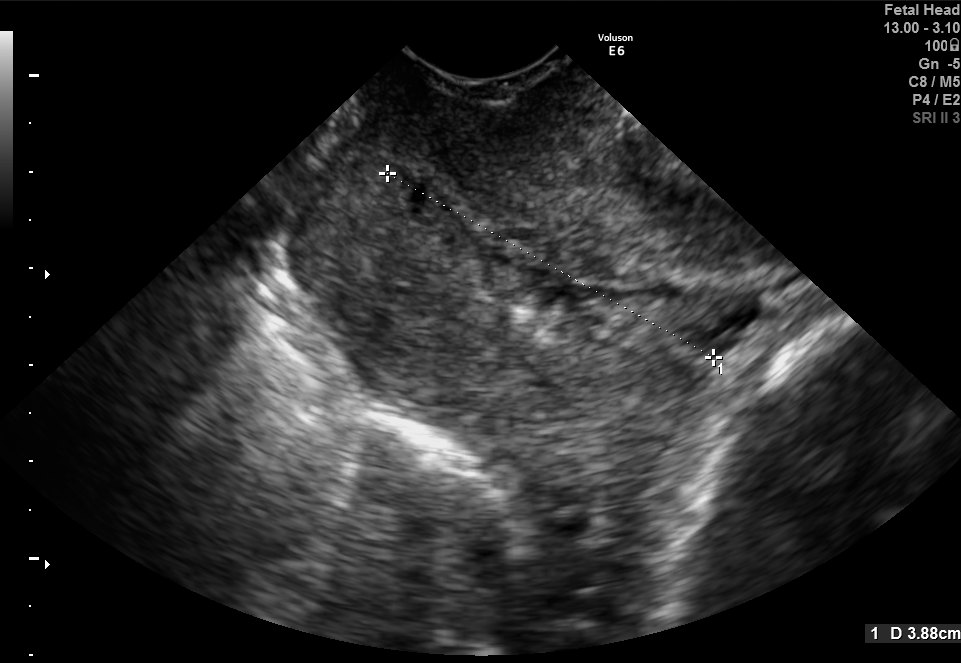
Identify the standard plane in this ultrasound image: fetal abdomen, fetal brain, fetal femur, fetal thorax, maternal cervix, or other. If it's fetal brain and one of the three standard brain planes (trans-thalamic, trans-cerebellum, trans-ventricular), name which.

Fetal brain